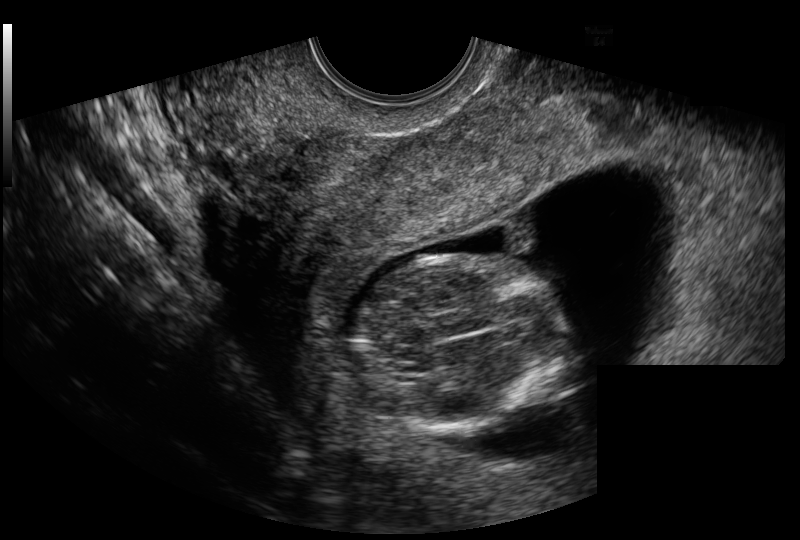
In this fetal head ultrasound, give the bounding box of the fetal head. Image width: 103.2 mm.

[356,256,569,433]